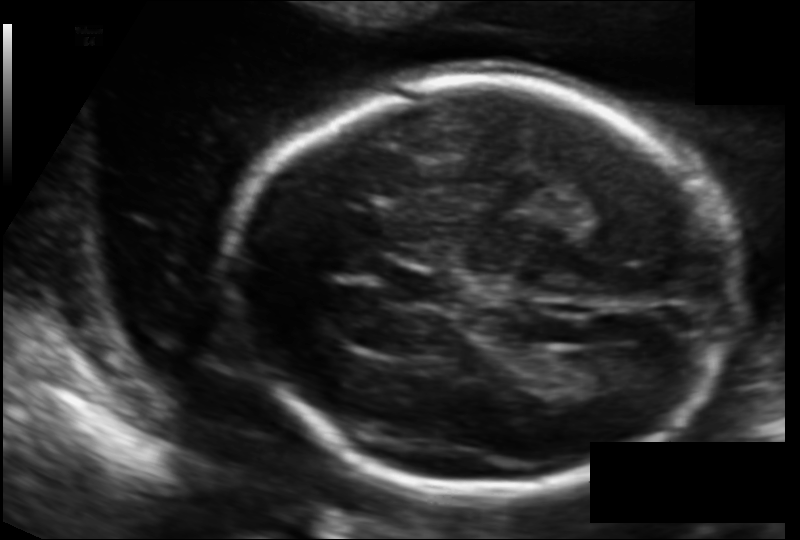
Fetal head ultrasound. Image width: 100.4 mm. Locate the cavum septum pellucidum.

CSP: [383,260,463,316]